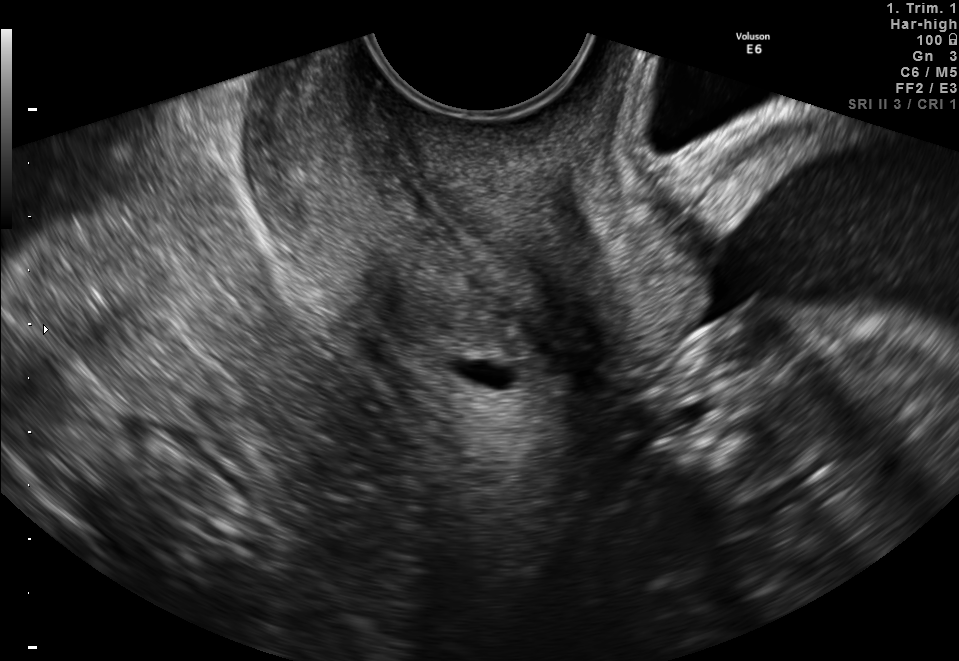
Classify this ultrasound image as one of these — fetal abdomen, fetal brain, fetal femur, fetal thorax, maternal cervix, or other. If it's fetal brain and one of the three standard brain planes (trans-thalamic, trans-cerebellum, trans-ventricular), name which.

Maternal cervix